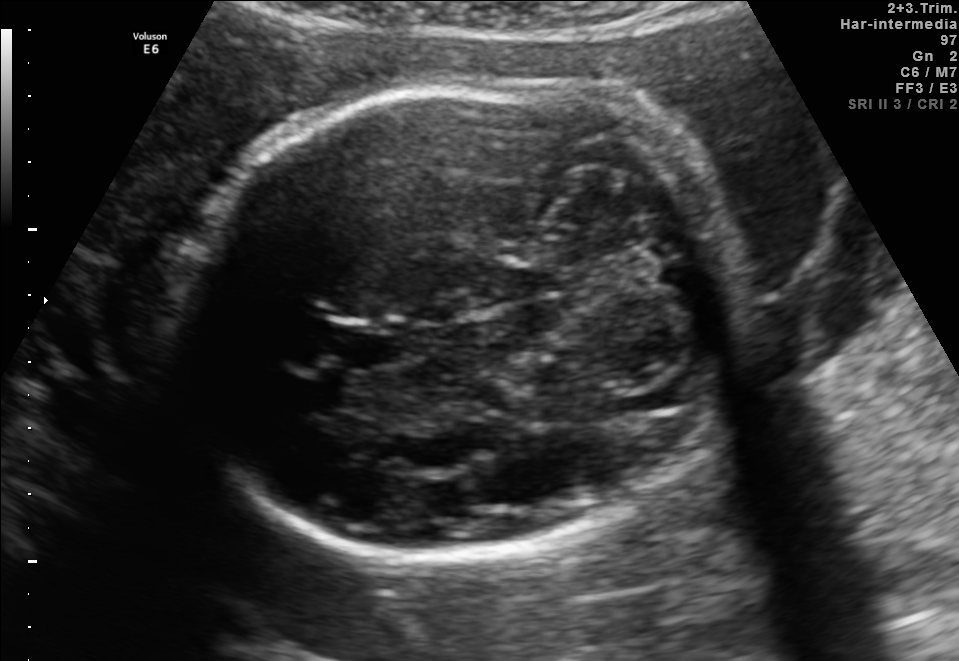
In this fetal brain, trans-cerebellum plane, give the bounding box of the fetal head.

[174,77,739,558]